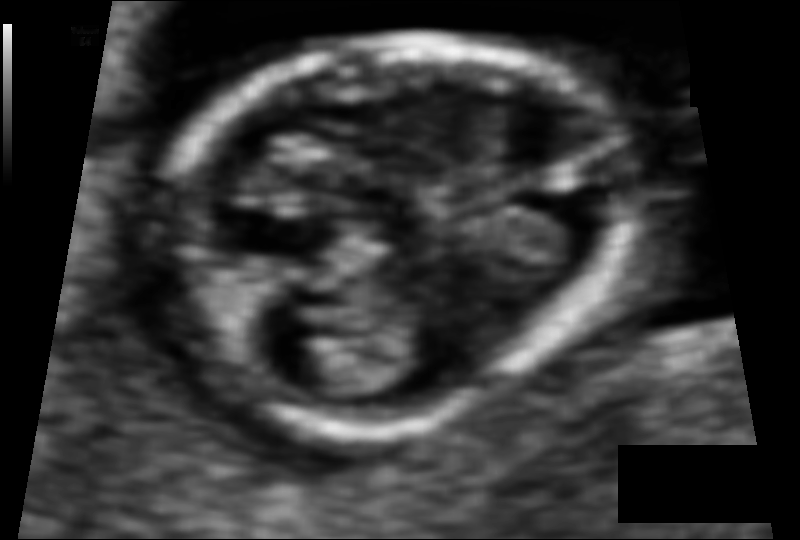
Fetal head ultrasound. Image width: 47.7 mm. Locate the fetal head and, if visible, the cavum septum pellucidum (CSP) and lateral ventricle (LV). Give bounding boxes as [x1,y1,x2,y2].

Head: [153,36,624,426]